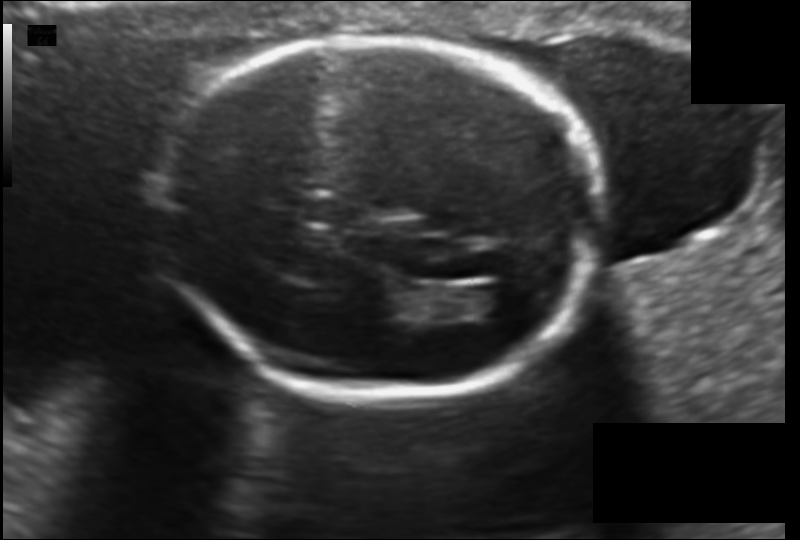
What is the fetal head circumference? Image width is 104.2 mm.

169.9 mm